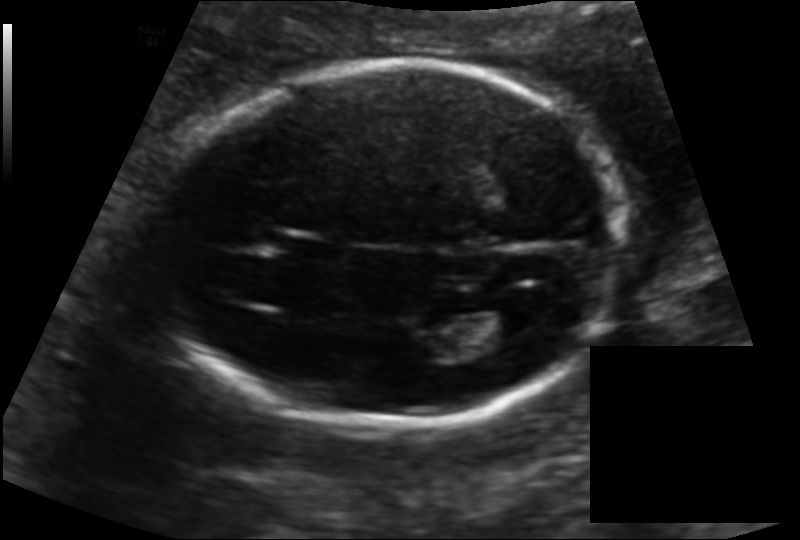
What is the fetal head circumference? Image width is 110.8 mm.

186.9 mm